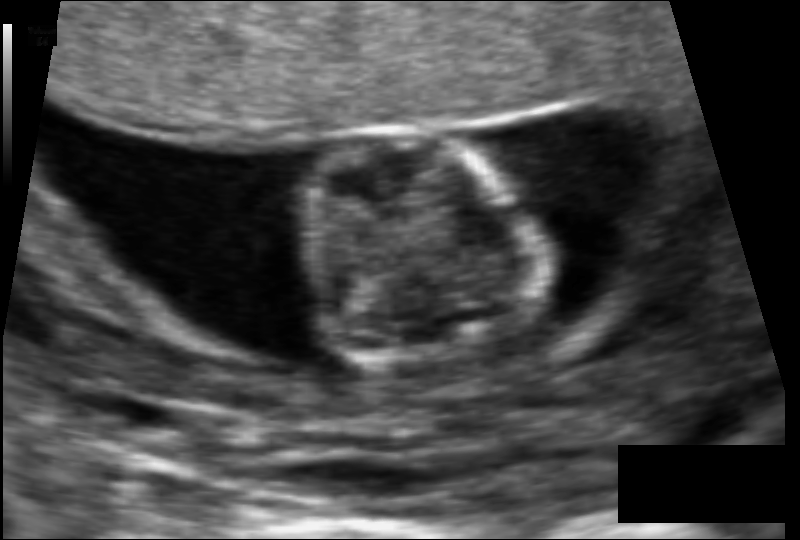
Fetal head ultrasound. Image width: 63.1 mm. Locate the fetal head.

Head: [296,128,531,373]